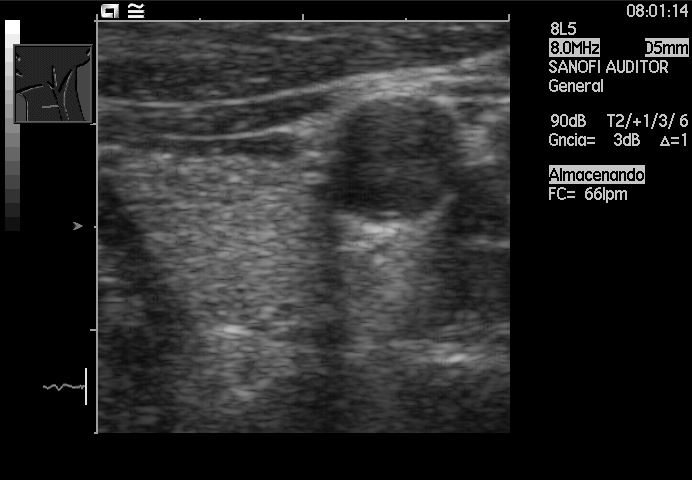
Which standard ultrasound plane is shown: fetal abdomen, fetal brain, fetal femur, fetal thorax, maternal cervix, or other? If it's fetal brain and one of the three standard brain planes (trans-thalamic, trans-cerebellum, trans-ventricular), name which.

Other